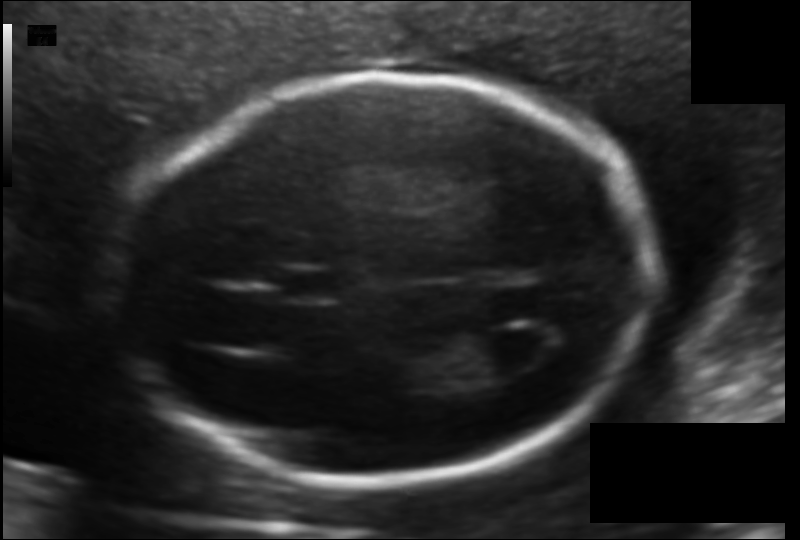
Fetal head ultrasound. Image width: 93.0 mm. Locate the fetal head and, if visible, the cavum septum pellucidum (CSP) and lateral ventricle (LV). Give bounding boxes as [x1,y1,x2,y2].

Head: [124,76,651,484]
CSP: [270,269,342,300]
Lateral ventricle: [456,314,551,387]